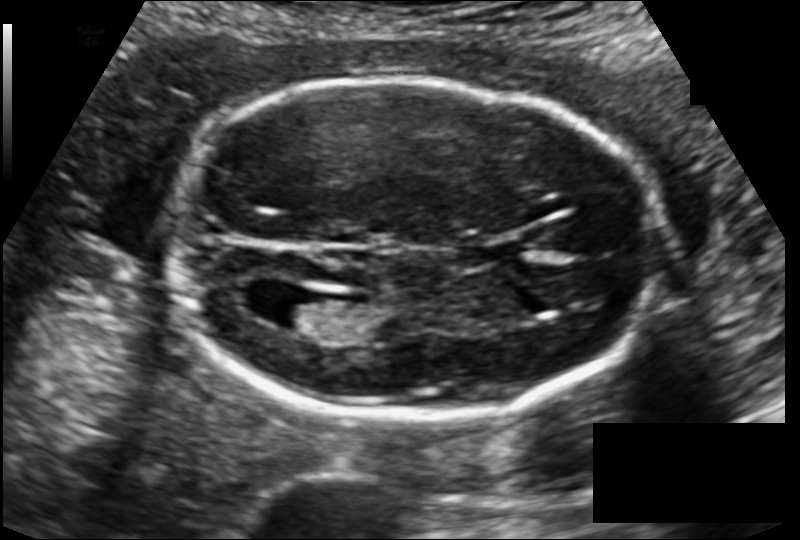
Fetal head ultrasound. Image width: 103.4 mm. Where is the fetal head?

Head bounding box: [163,78,657,419]